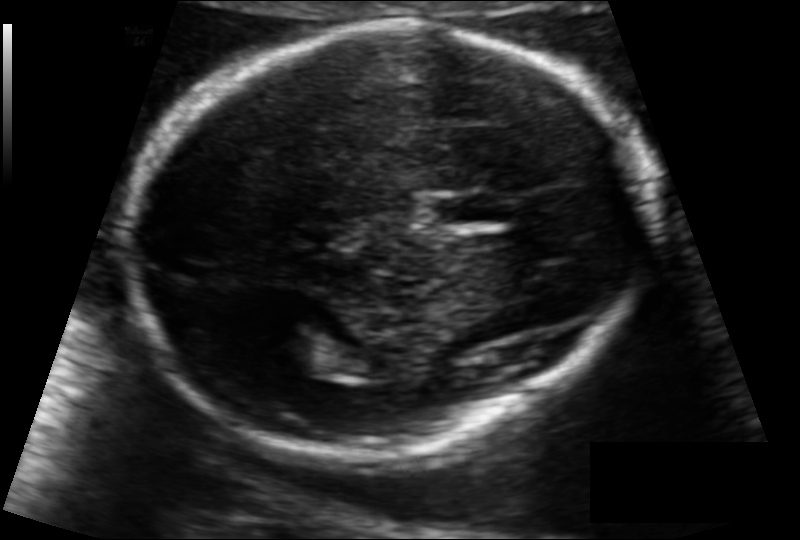
Fetal head ultrasound. Image width: 88.7 mm. Give [x1,y1,x2,y2] bounding boxes for each visible structure among: fetal head, CSP, LV.

Head: [125,22,647,453]
CSP: [433,195,505,225]
Lateral ventricle: [270,334,330,377]